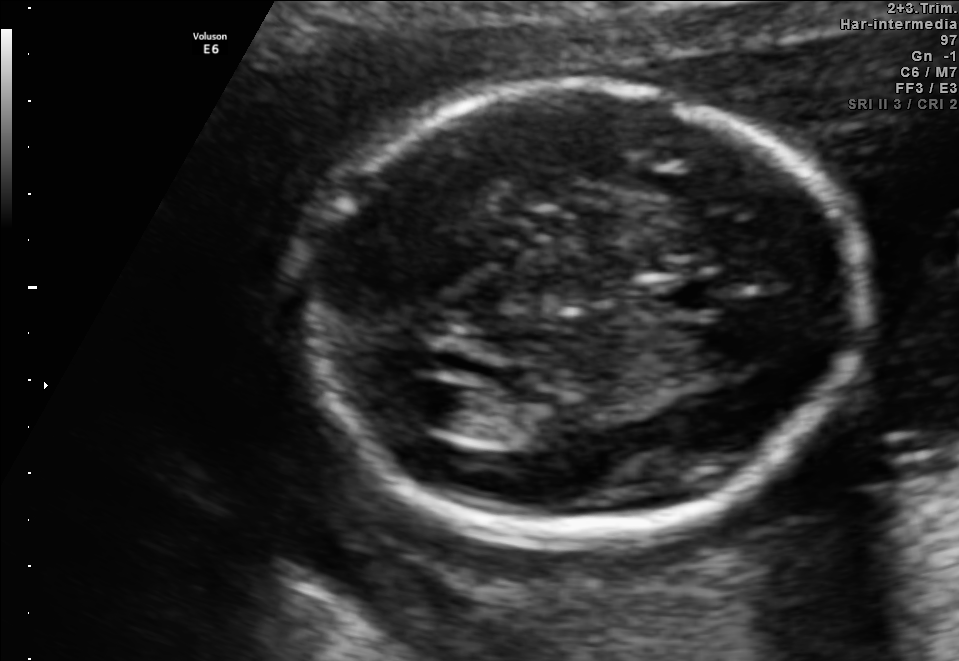
Which standard ultrasound plane is shown: fetal abdomen, fetal brain, fetal femur, fetal thorax, maternal cervix, or other? If it's fetal brain and one of the three standard brain planes (trans-thalamic, trans-cerebellum, trans-ventricular), name which.

Fetal brain (trans-ventricular plane)